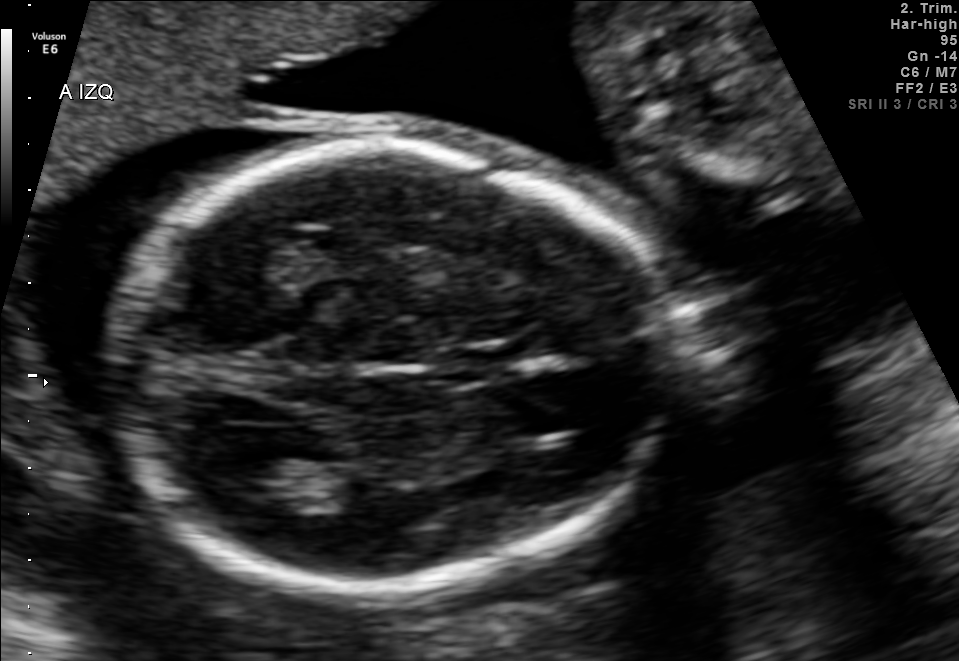
Fetal brain, trans-thalamic plane. Where is the lateral ventricle?

Lateral ventricle bounding box: [222,464,320,509]